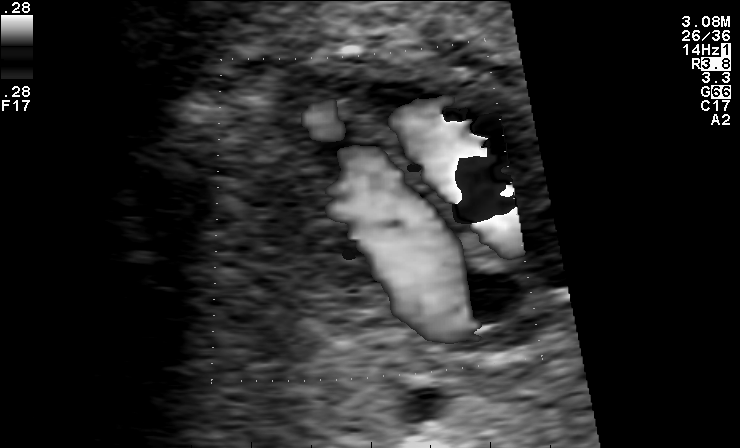
Classify this ultrasound image as one of these — fetal abdomen, fetal brain, fetal femur, fetal thorax, maternal cervix, or other. If it's fetal brain and one of the three standard brain planes (trans-thalamic, trans-cerebellum, trans-ventricular), name which.

Other